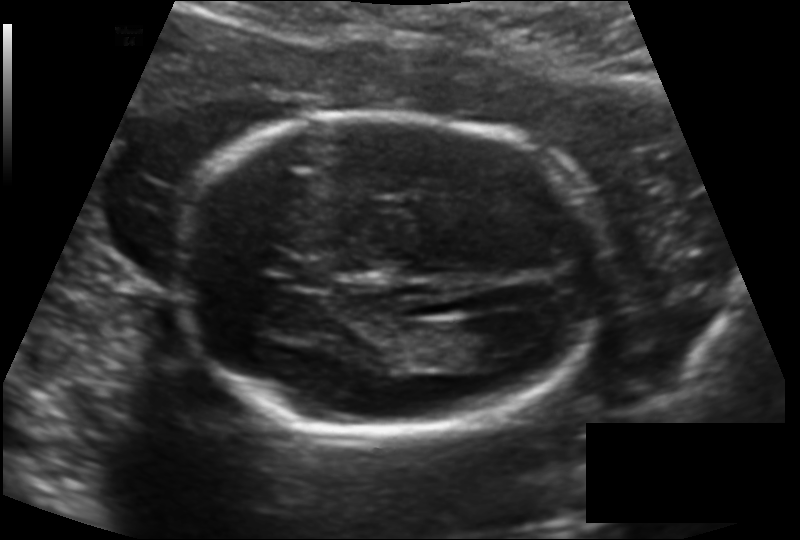
Fetal head ultrasound. Image width: 110.7 mm. Locate the fetal head.

Head: [175,115,605,431]